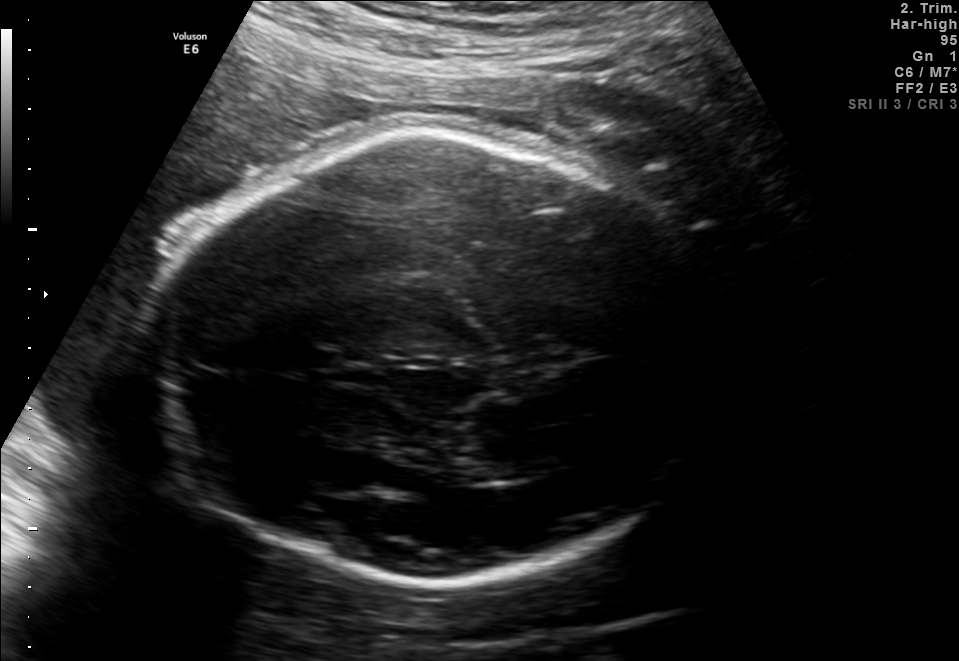
Which standard ultrasound plane is shown: fetal abdomen, fetal brain, fetal femur, fetal thorax, maternal cervix, or other? If it's fetal brain and one of the three standard brain planes (trans-thalamic, trans-cerebellum, trans-ventricular), name which.

Fetal brain (trans-thalamic plane)